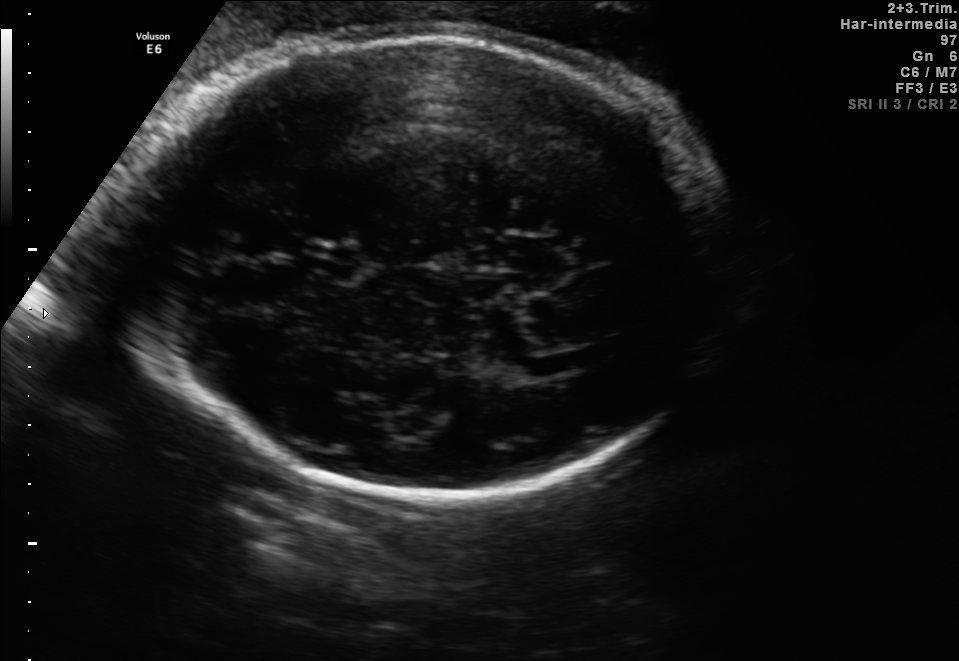
In this fetal brain, trans-thalamic plane, give the bounding box of the cavum septum pellucidum.

[300,243,358,282]